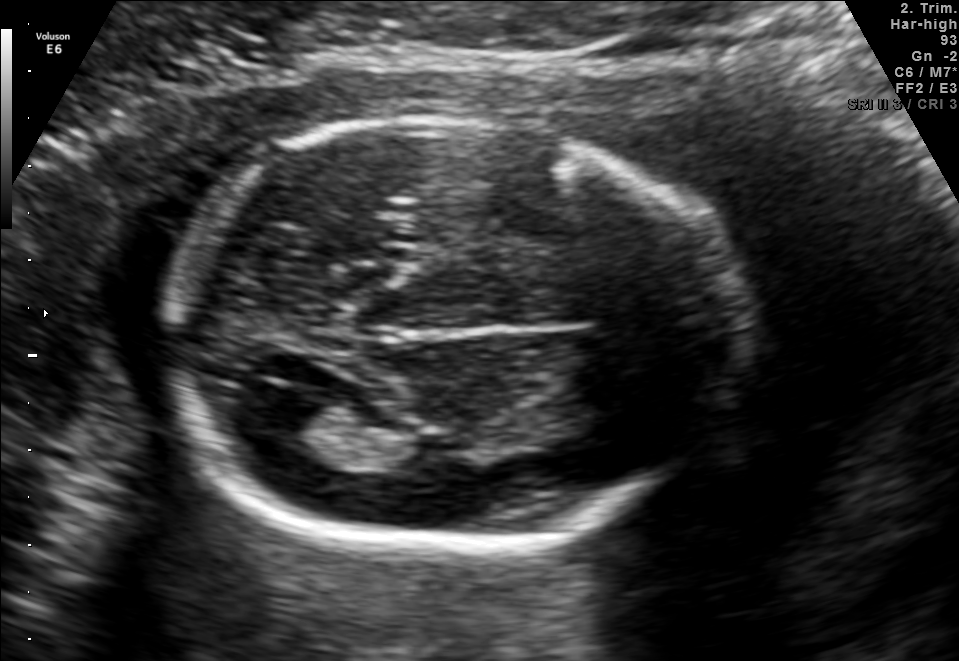
Fetal brain, trans-ventricular plane. Locate the fetal head and, if visible, the cavum septum pellucidum (CSP) and lateral ventricle (LV). Give bounding boxes as [x1,y1,x2,y2].

Head: [147,106,746,567]
Lateral ventricle: [247,381,328,446]